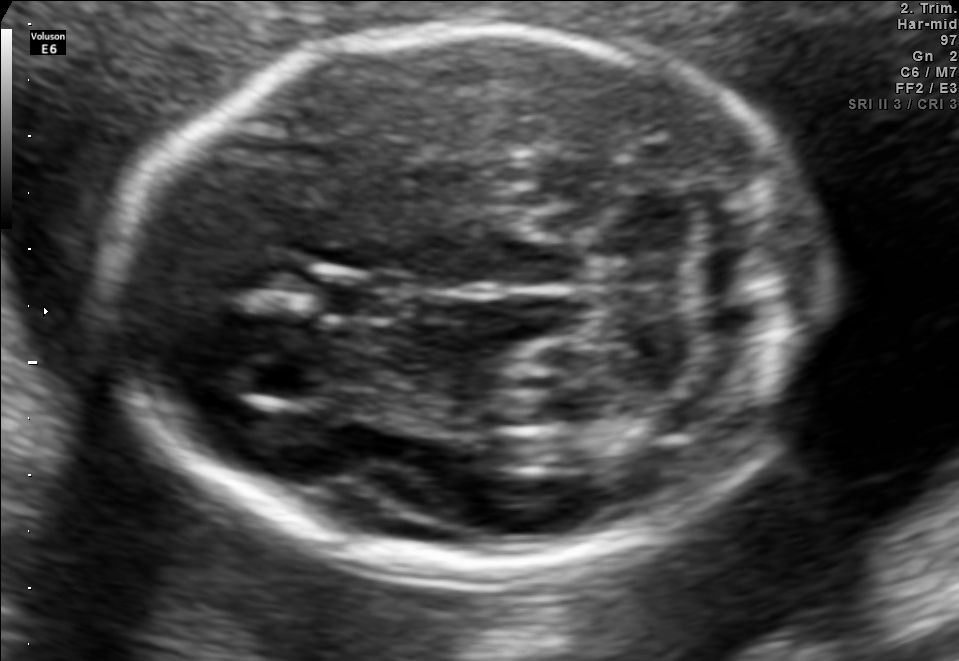
Fetal brain, trans-cerebellum plane. Where is the cavum septum pellucidum?

CSP bounding box: [321,275,405,321]